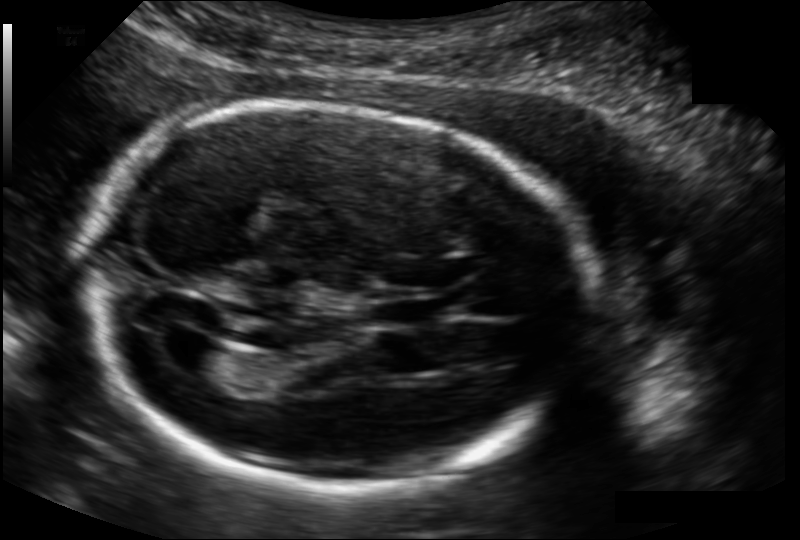
Fetal head ultrasound. Image width: 107.6 mm. Where is the cavum septum pellucidum?

CSP bounding box: [367,295,440,329]